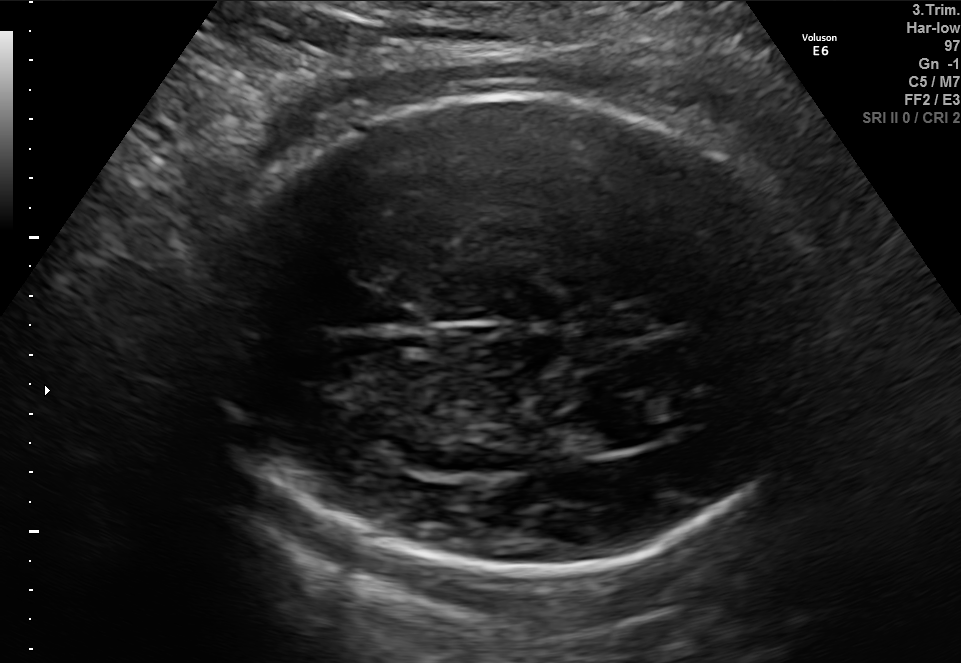
Fetal brain, trans-thalamic plane. Give [x1,y1,x2,y2] bounding boxes for each visible structure among: fetal head, CSP, LV.

Head: [203,95,832,576]
Lateral ventricle: [551,404,637,462]